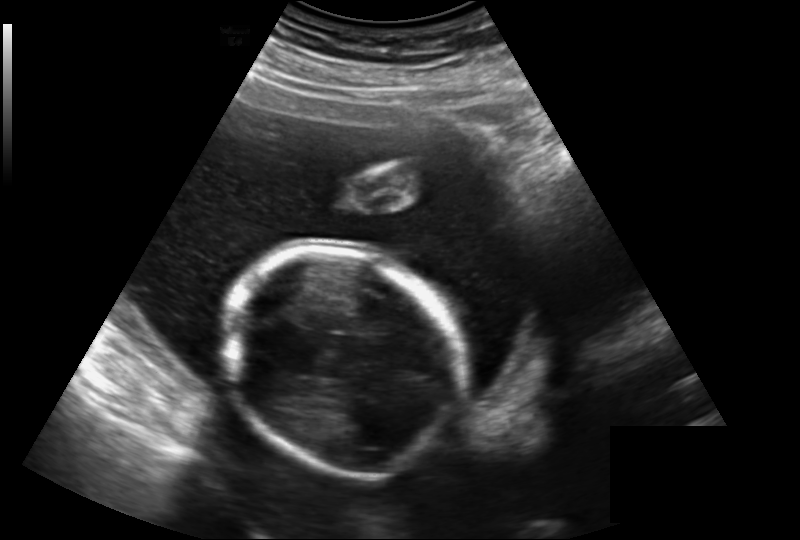
Fetal head ultrasound. Image width: 175.3 mm. Locate the fetal head and, if visible, the cavum septum pellucidum (CSP) and lateral ventricle (LV). Give bounding boxes as [x1,y1,x2,y2].

Head: [222,251,466,474]